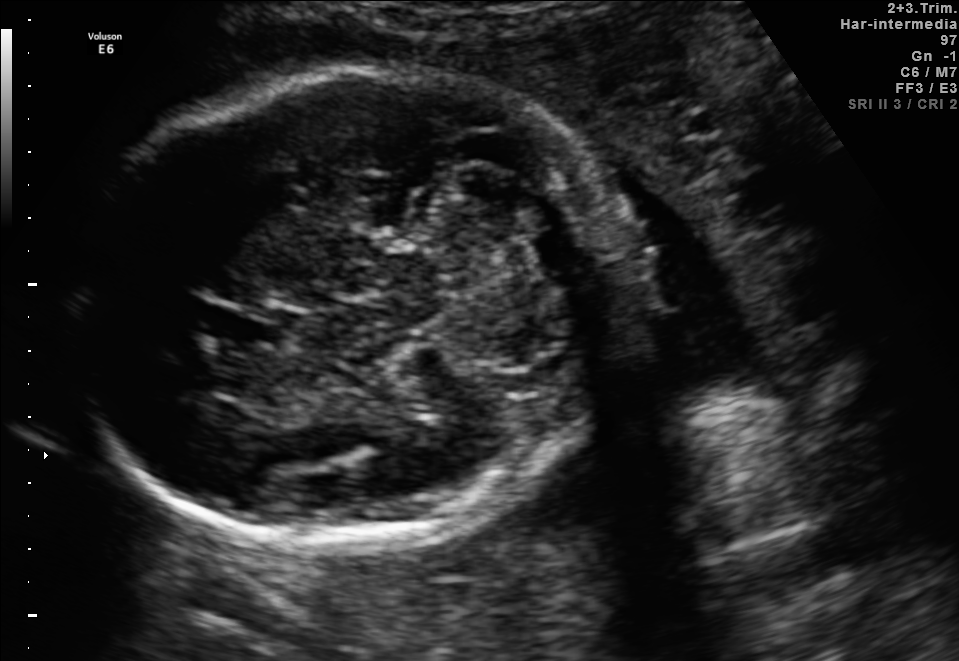
Fetal brain, trans-cerebellum plane. Locate the cavum septum pellucidum.

CSP: [198,297,286,357]